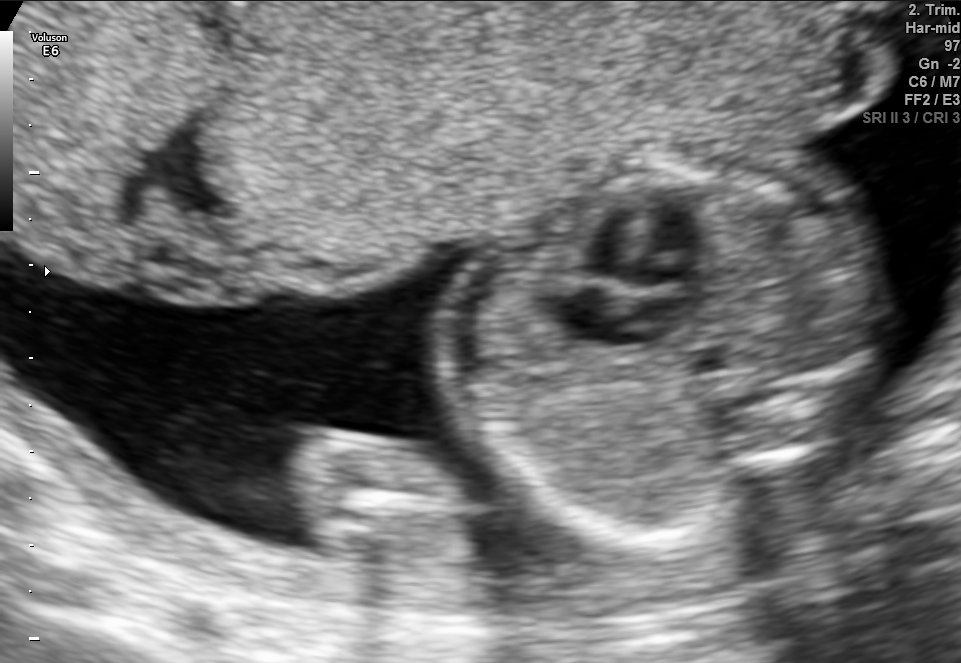
This is a 2D ultrasound frame. Does it show fetal abdomen, fetal brain, fetal femur, fetal thorax, maternal cervix, or other? If it's fetal brain and one of the three standard brain planes (trans-thalamic, trans-cerebellum, trans-ventricular), name which.

Fetal thorax